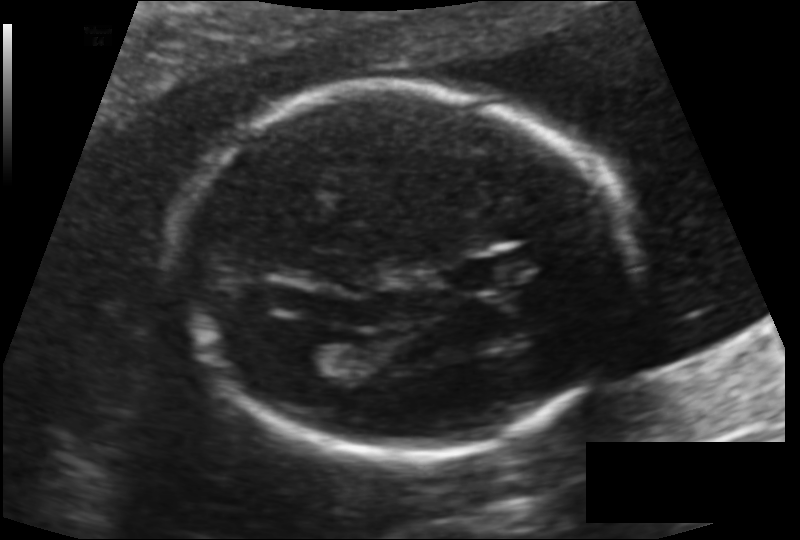
In this fetal head ultrasound, give bounding boxes for the head outline, cavum septum pellucidum (CSP), and lateral ventricle (LV), where visible. Image width: 104.6 mm.

Head: [190,92,628,457]
CSP: [445,252,521,297]
Lateral ventricle: [298,343,359,379]